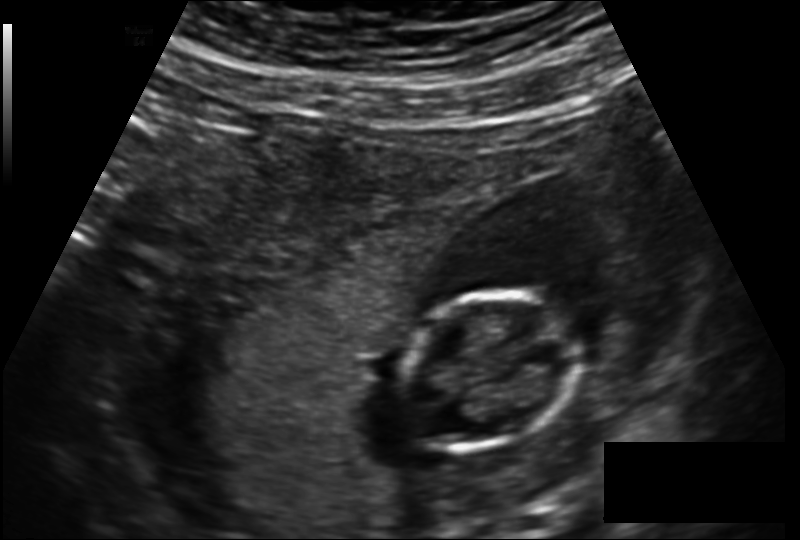
Fetal head ultrasound. Image width: 128.2 mm. Where is the fetal head?

Head bounding box: [395,291,578,452]